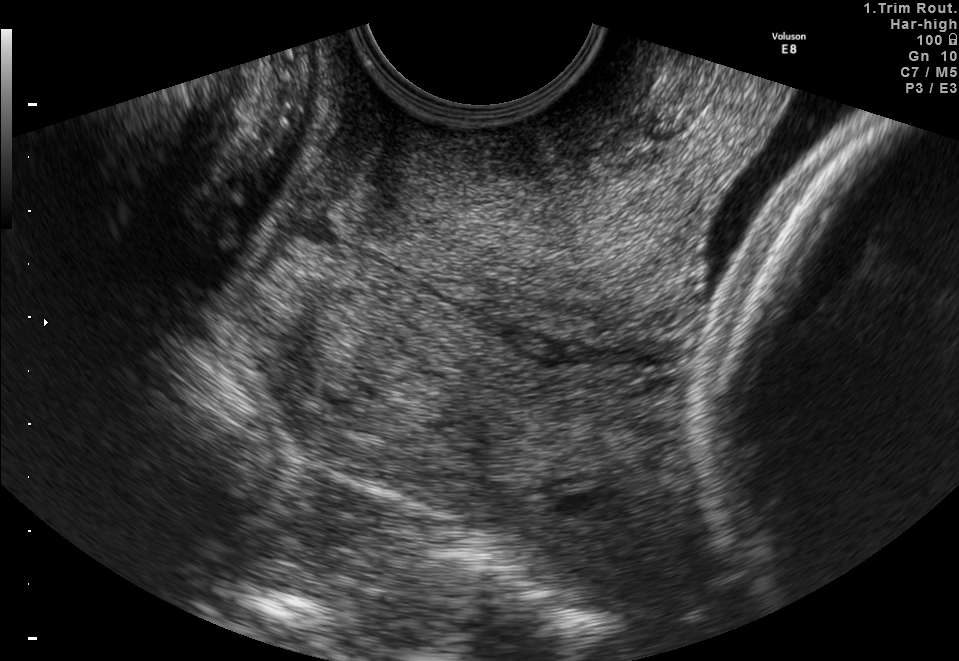
Identify the standard plane in this ultrasound image: fetal abdomen, fetal brain, fetal femur, fetal thorax, maternal cervix, or other. If it's fetal brain and one of the three standard brain planes (trans-thalamic, trans-cerebellum, trans-ventricular), name which.

Maternal cervix